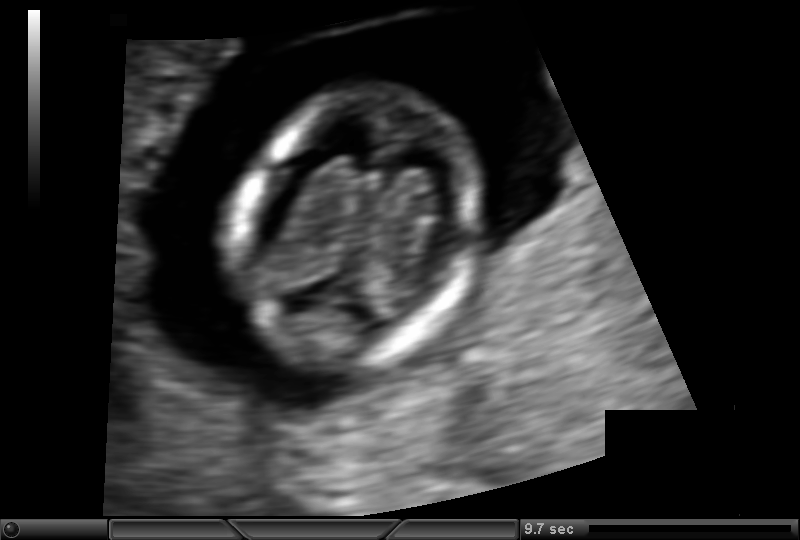
Fetal head ultrasound. Image width: 73.8 mm. Where is the fetal head?

Head bounding box: [229,84,489,376]